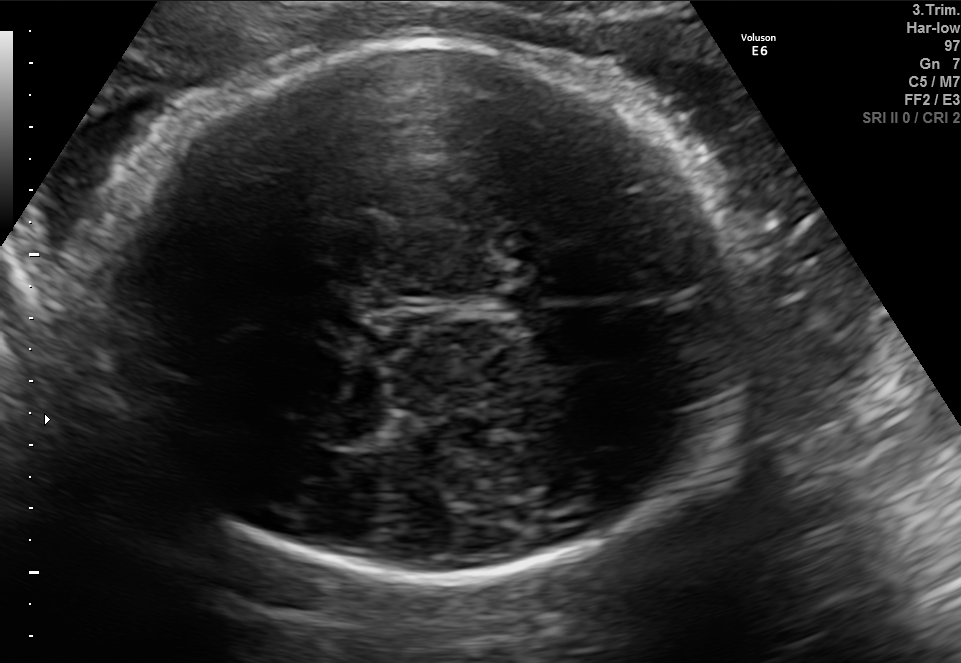
In this fetal brain, trans-thalamic plane, give the bounding box of the fetal head.

[89,44,746,577]